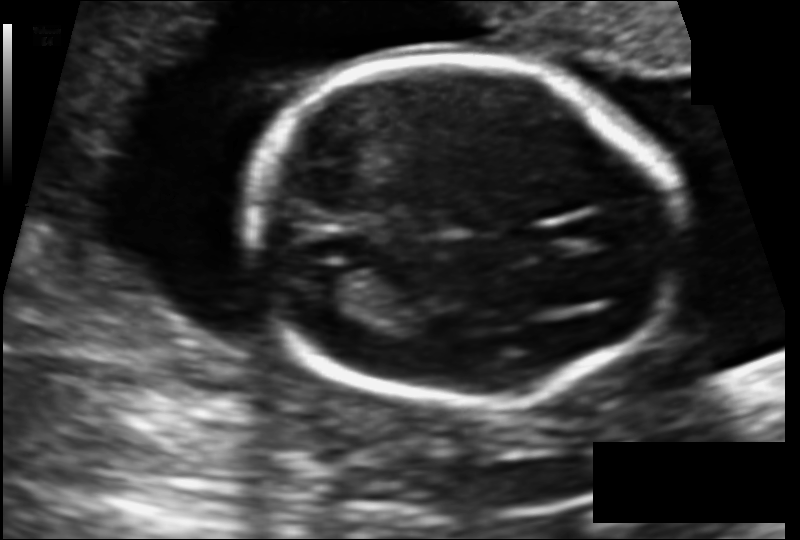
In this fetal head ultrasound, give bounding boxes for the head outline, cavum septum pellucidum (CSP), and lateral ventricle (LV), where visible. Image width: 96.7 mm.

Head: [244,59,674,403]
Lateral ventricle: [315,266,382,304]